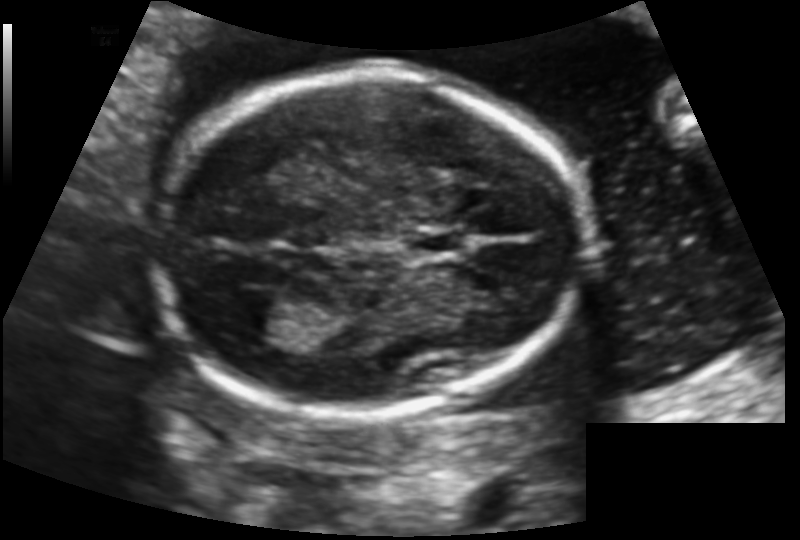
Fetal head ultrasound. Image width: 103.6 mm. Locate the fetal head and, if visible, the cavum septum pellucidum (CSP) and lateral ventricle (LV). Give bounding boxes as [x1,y1,x2,y2].

Head: [152,68,585,413]
CSP: [402,228,469,260]
Lateral ventricle: [232,294,301,341]